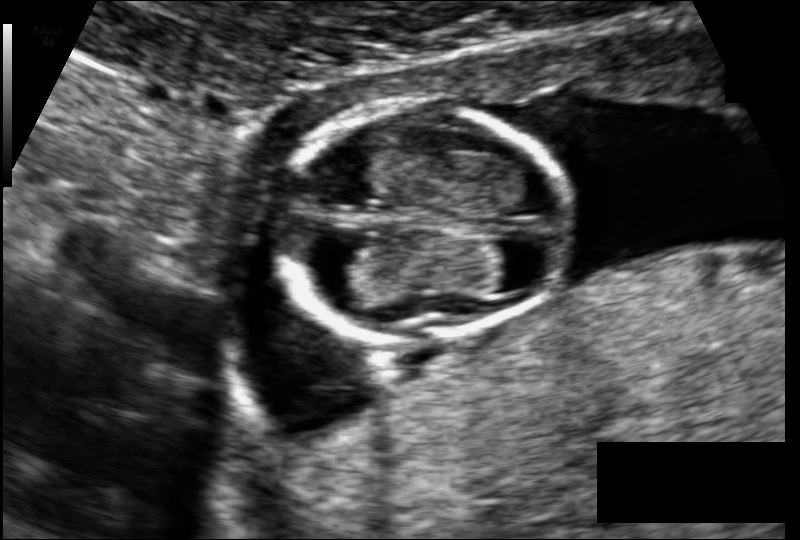
Fetal head ultrasound. Image width: 78.5 mm. Give [x1,y1,x2,y2] bounding boxes for each visible structure among: fetal head, CSP, LV.

Head: [275,105,576,337]